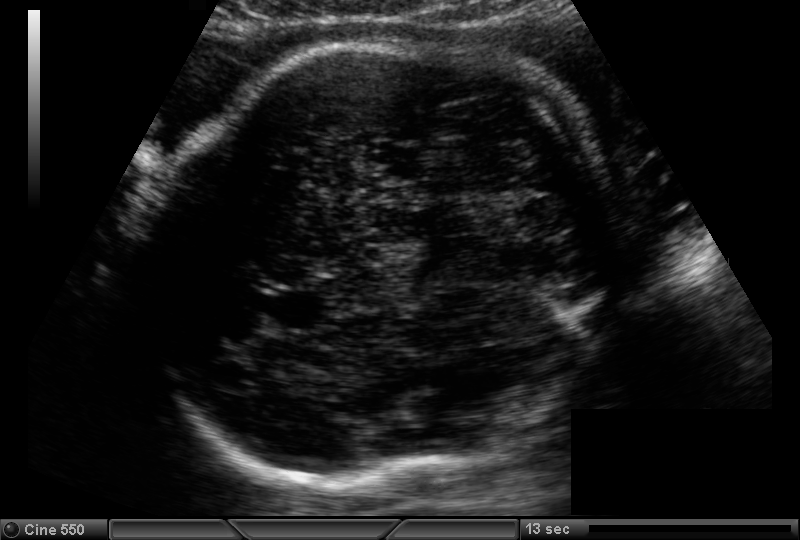
Estimate the fetal head circumference from this 2D ultrasound.

Head circumference: 268.8 mm (image width 144.1 mm).